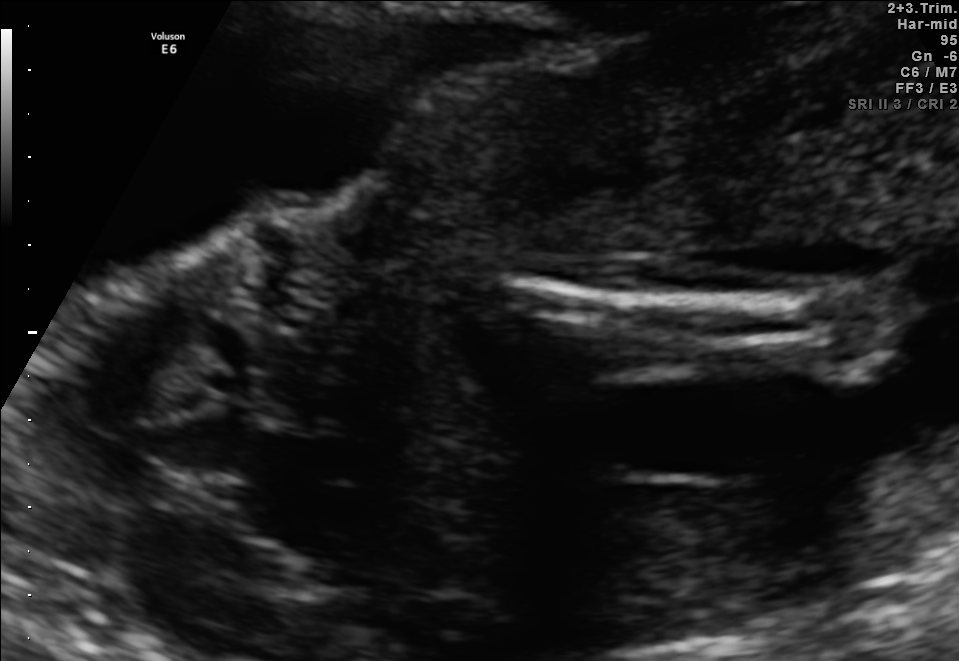
Classify this ultrasound image as one of these — fetal abdomen, fetal brain, fetal femur, fetal thorax, maternal cervix, or other. If it's fetal brain and one of the three standard brain planes (trans-thalamic, trans-cerebellum, trans-ventricular), name which.

Other